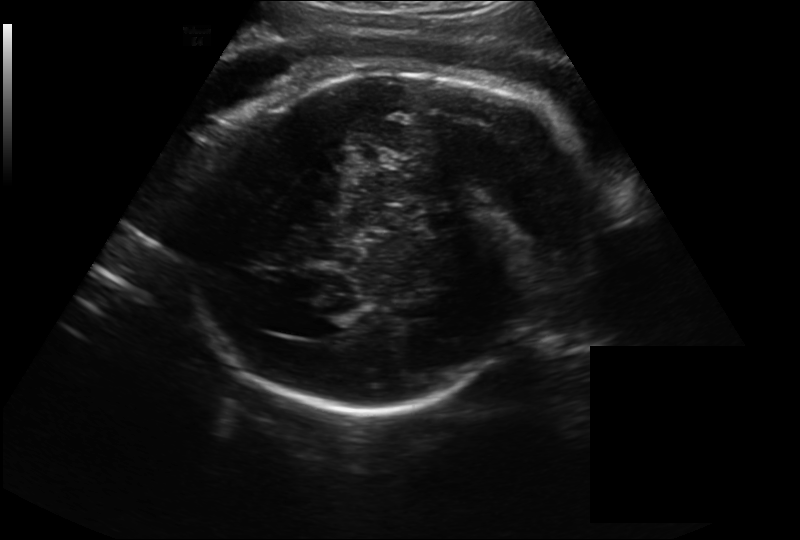
Estimate the fetal head circumference from this 2D ultrasound.

Head circumference: 312.5 mm (image width 209.3 mm).